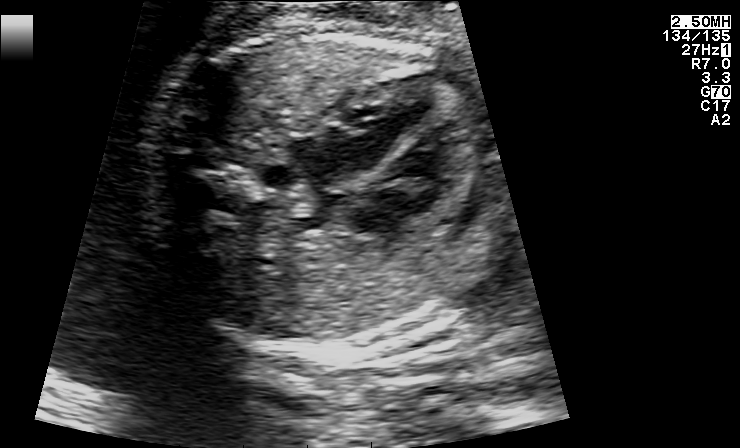
Classify this ultrasound image as one of these — fetal abdomen, fetal brain, fetal femur, fetal thorax, maternal cervix, or other. If it's fetal brain and one of the three standard brain planes (trans-thalamic, trans-cerebellum, trans-ventricular), name which.

Fetal thorax